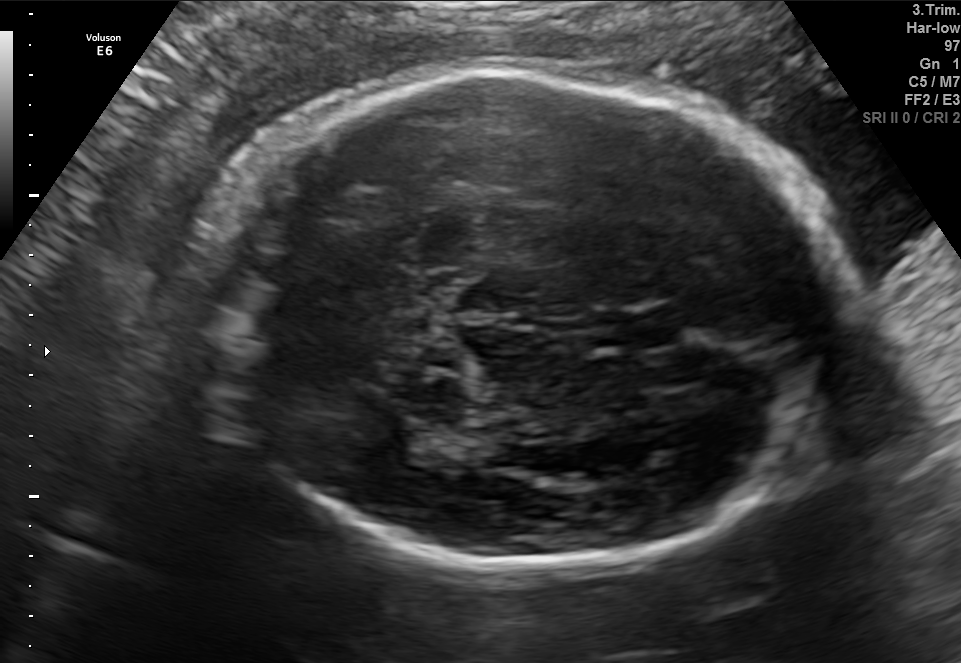
Identify the standard plane in this ultrasound image: fetal abdomen, fetal brain, fetal femur, fetal thorax, maternal cervix, or other. If it's fetal brain and one of the three standard brain planes (trans-thalamic, trans-cerebellum, trans-ventricular), name which.

Fetal brain (trans-thalamic plane)